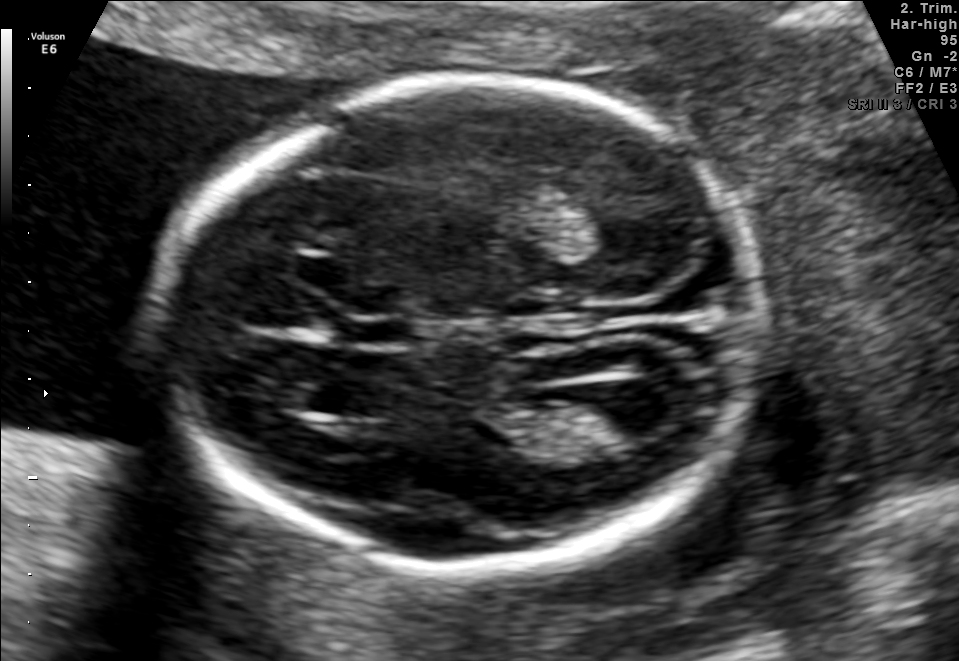
Fetal brain, trans-ventricular plane. Where is the cavum septum pellucidum?

CSP bounding box: [334,314,423,347]